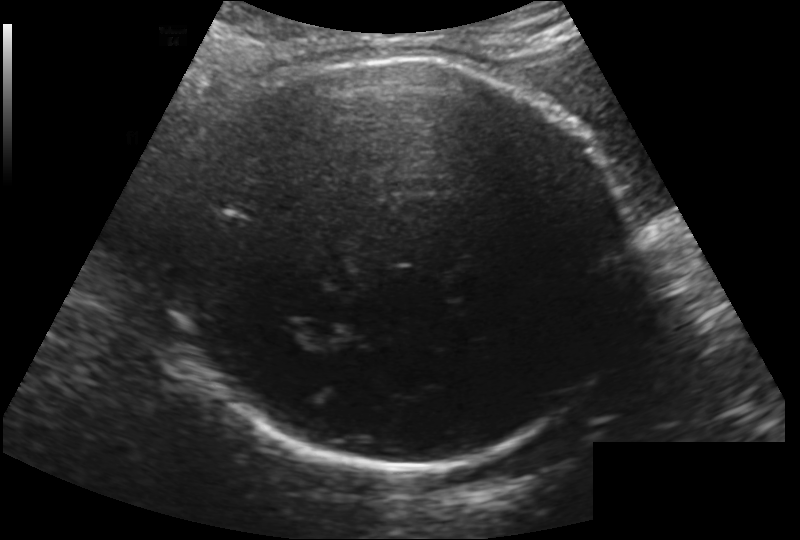
In this fetal head ultrasound, give the bounding box of the fetal head. Image width: 160.1 mm.

[166,59,632,471]